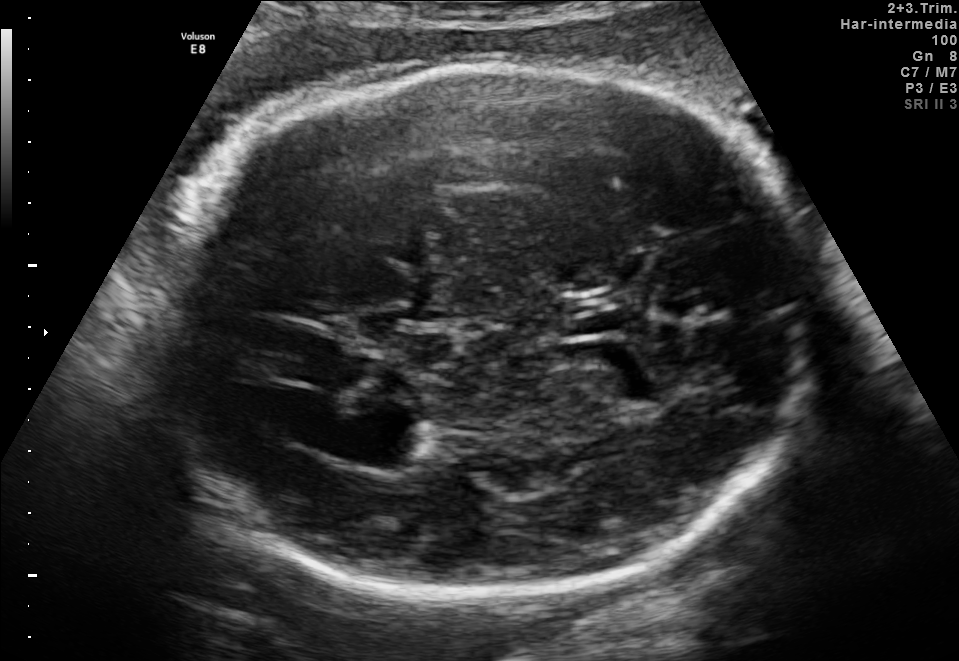
Fetal brain, trans-thalamic plane. Locate the fetal head.

Head: [144,64,815,595]